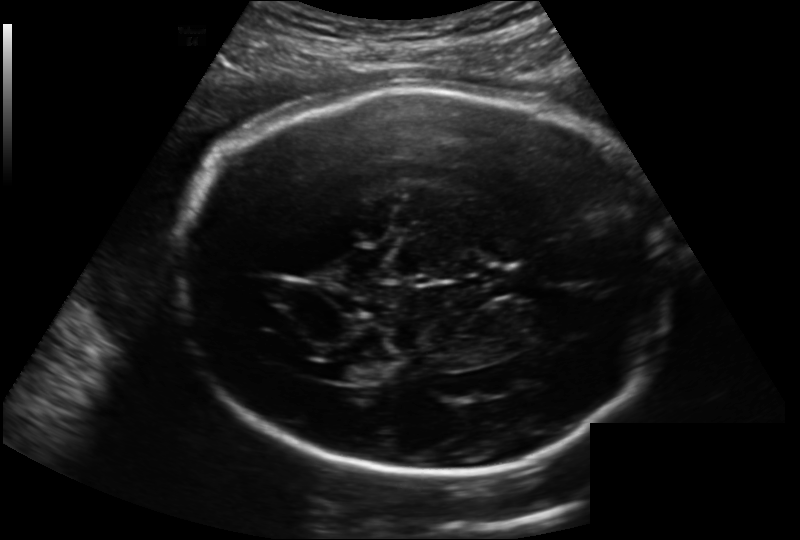
Estimate the fetal head circumference from this 2D ultrasound. Image width: 161.8 mm.

Head circumference: 284.7 mm.